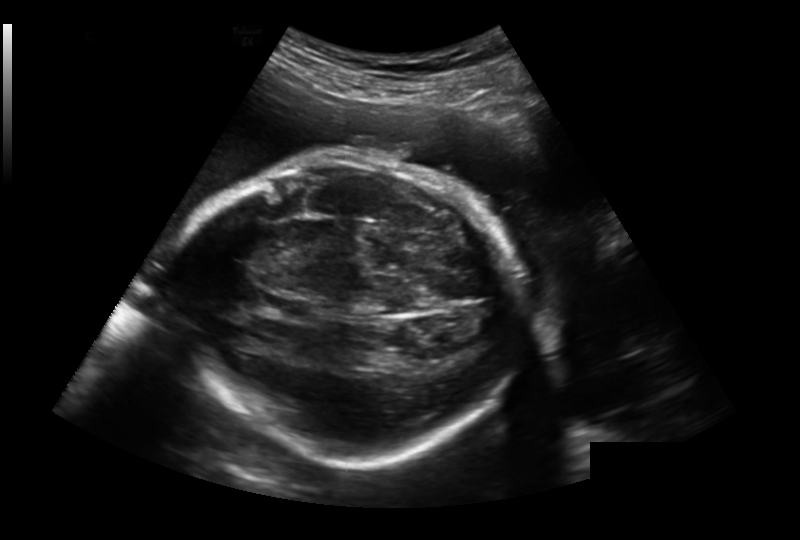
In this fetal head ultrasound, give bounding boxes for the head outline, cavum septum pellucidum (CSP), and lateral ventricle (LV), where visible. Image width: 206.8 mm.

Head: [176,158,519,460]